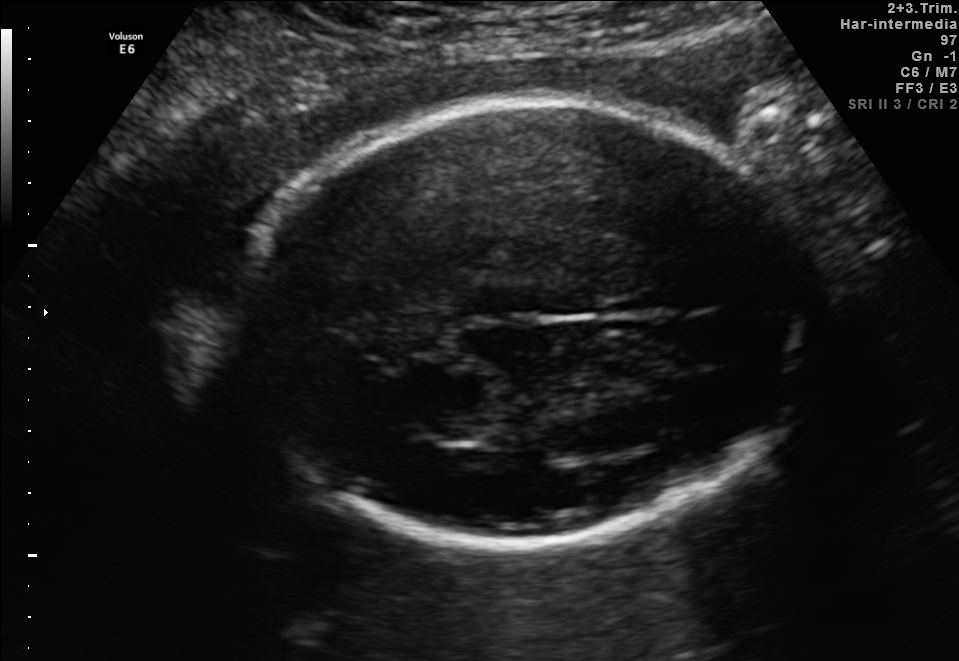
Which standard ultrasound plane is shown: fetal abdomen, fetal brain, fetal femur, fetal thorax, maternal cervix, or other? If it's fetal brain and one of the three standard brain planes (trans-thalamic, trans-cerebellum, trans-ventricular), name which.

Fetal brain (trans-thalamic plane)